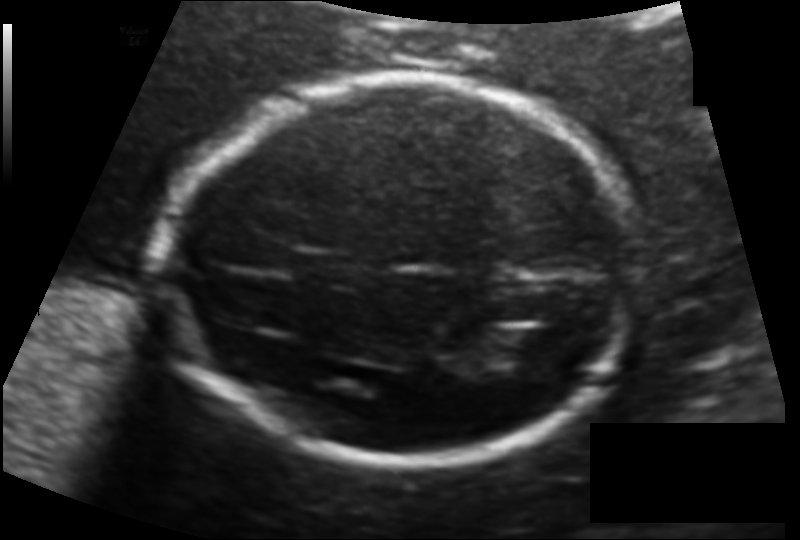
Fetal head ultrasound. Image width: 98.0 mm. Where is the fetal head?

Head bounding box: [164,75,644,465]